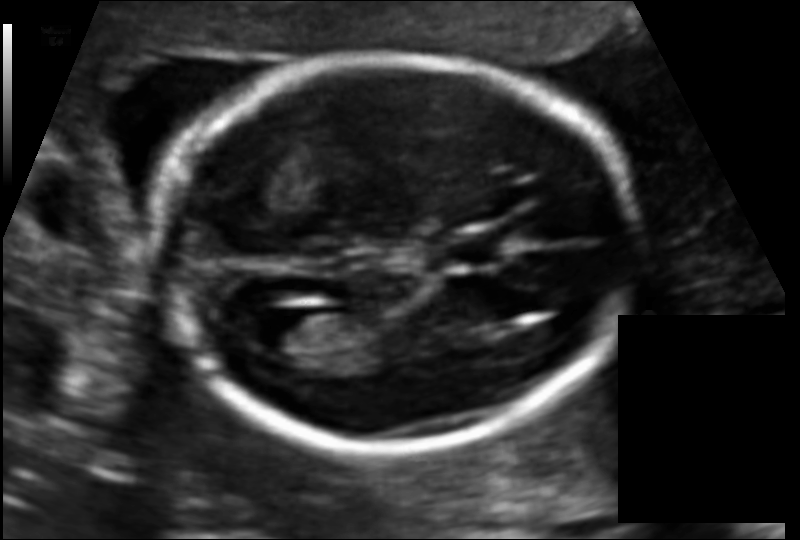
Fetal head ultrasound. Image width: 87.1 mm. Locate the lateral ventricle.

Lateral ventricle: [239,305,319,352]